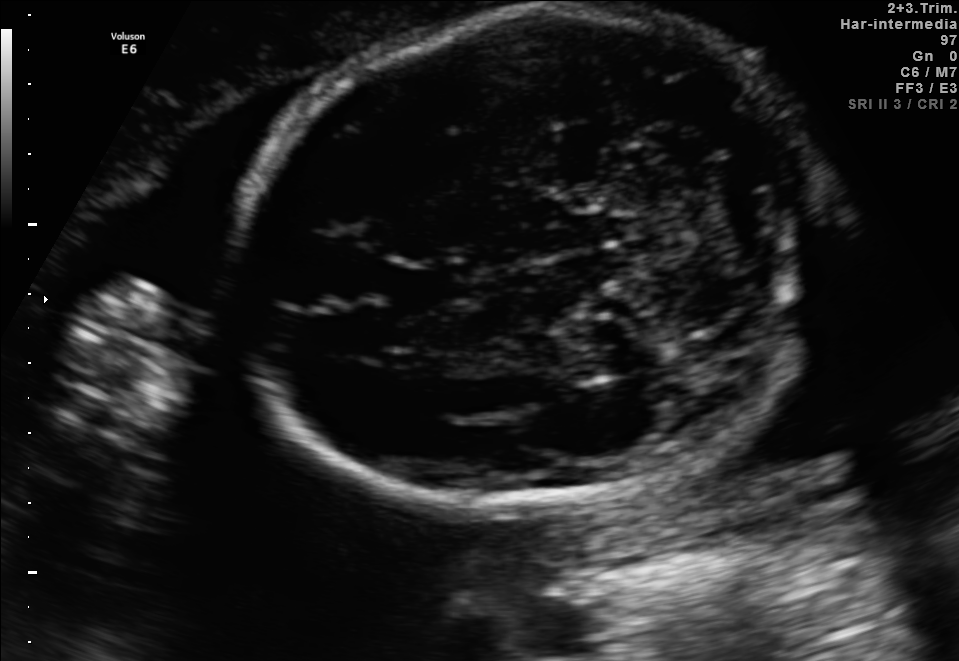
In this fetal brain, trans-cerebellum plane, give the bounding box of the cavum septum pellucidum.

[394,260,472,313]